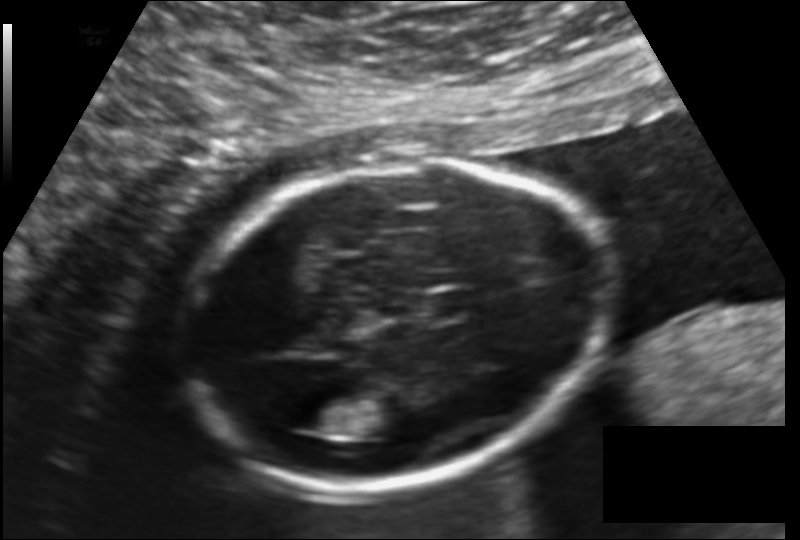
Fetal head ultrasound. Image width: 112.0 mm. Where is the cavum septum pellucidum?

CSP bounding box: [424,286,478,321]